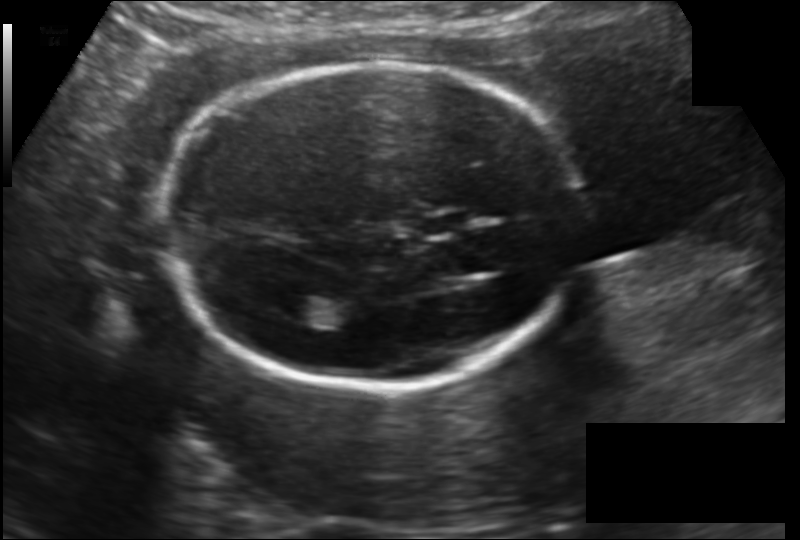
In this fetal head ultrasound, give the bounding box of the fetal head. Image width: 118.1 mm.

[164,62,584,390]